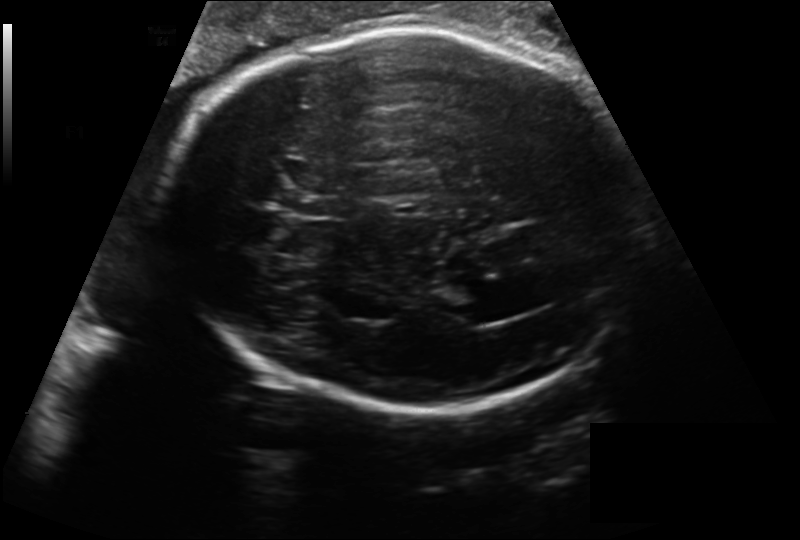
In this fetal head ultrasound, give bounding boxes for the head outline, cavum septum pellucidum (CSP), and lateral ventricle (LV), where visible. Image width: 174.3 mm.

Head: [163,30,646,410]
CSP: [302,196,343,219]
Lateral ventricle: [448,297,505,330]